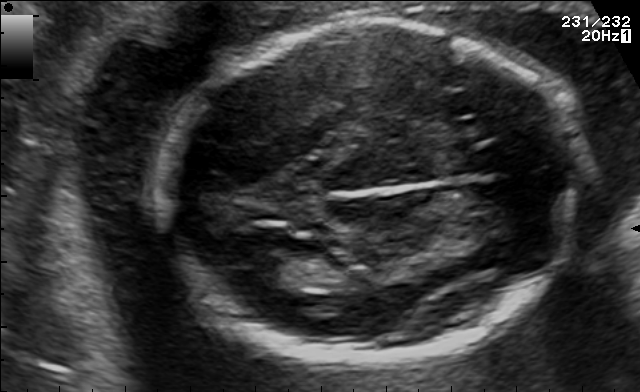
Fetal brain, trans-thalamic plane. Locate the lateral ventricle.

Lateral ventricle: [241,248,314,290]